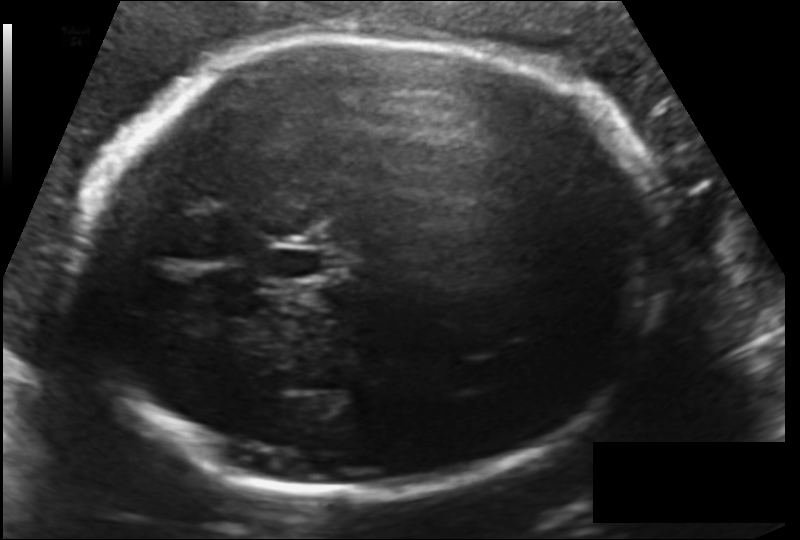
Measure the fetal head circumference shown in this ultrasound image. Image width: 122.1 mm.

Head circumference: 255.8 mm.